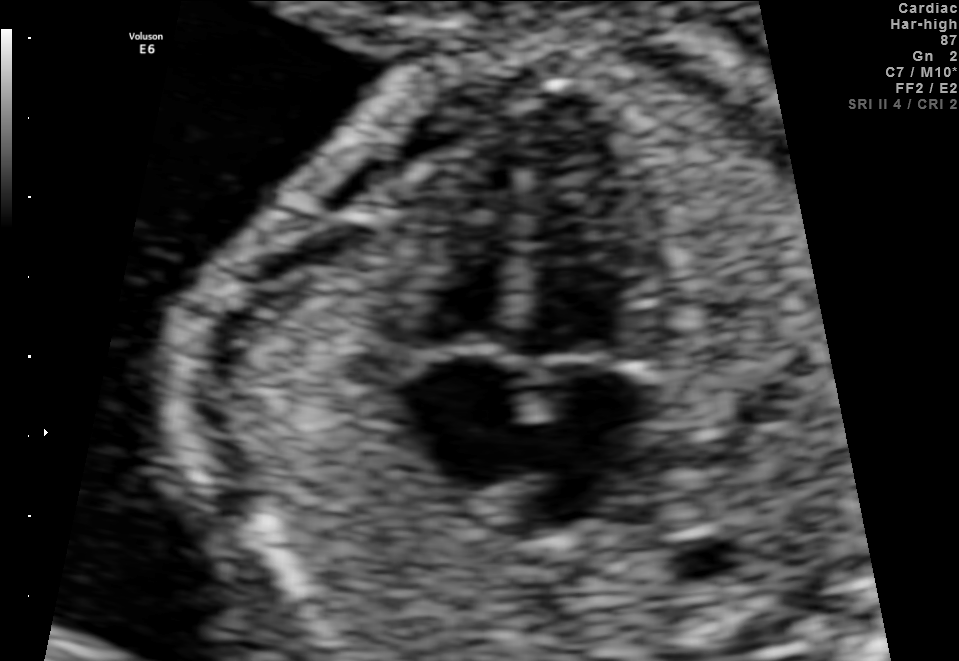
Which standard ultrasound plane is shown: fetal abdomen, fetal brain, fetal femur, fetal thorax, maternal cervix, or other? If it's fetal brain and one of the three standard brain planes (trans-thalamic, trans-cerebellum, trans-ventricular), name which.

Fetal thorax